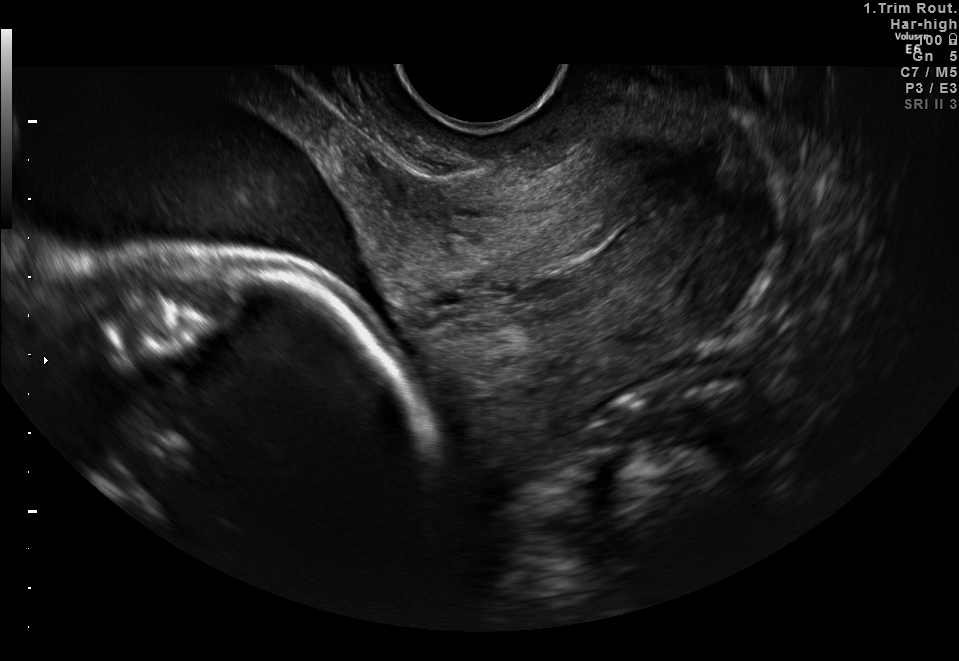
This is a 2D ultrasound frame. Does it show fetal abdomen, fetal brain, fetal femur, fetal thorax, maternal cervix, or other? If it's fetal brain and one of the three standard brain planes (trans-thalamic, trans-cerebellum, trans-ventricular), name which.

Maternal cervix